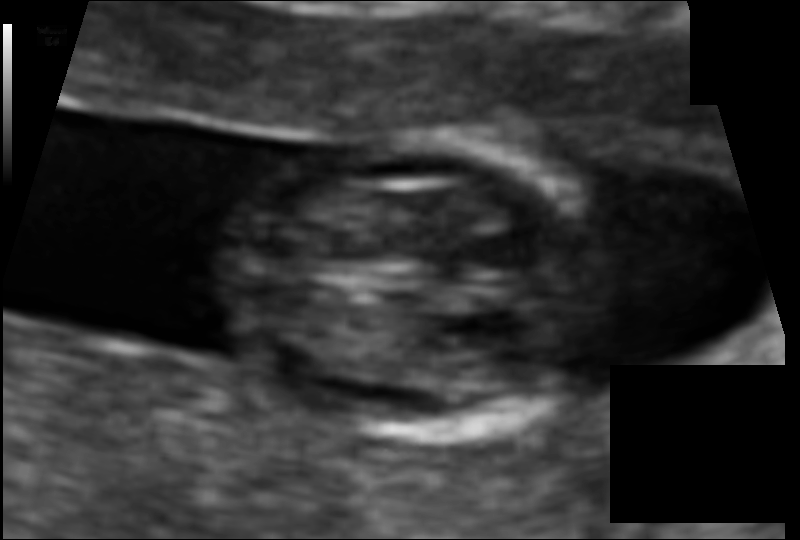
Estimate the fetal head circumference from this 2D ultrasound. Image width: 53.7 mm.

Head circumference: 76.8 mm.